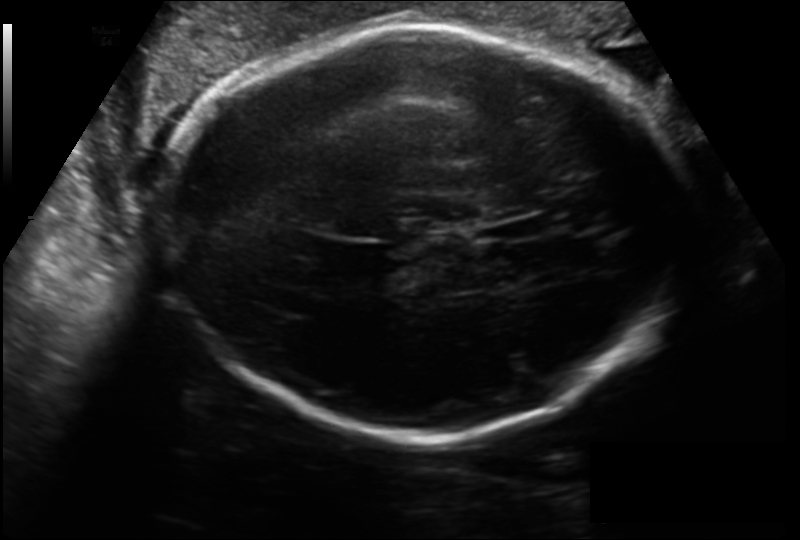
In this fetal head ultrasound, give bounding boxes for the head outline, cavum septum pellucidum (CSP), and lateral ventricle (LV), where visible. Image width: 158.9 mm.

Head: [168,26,681,440]